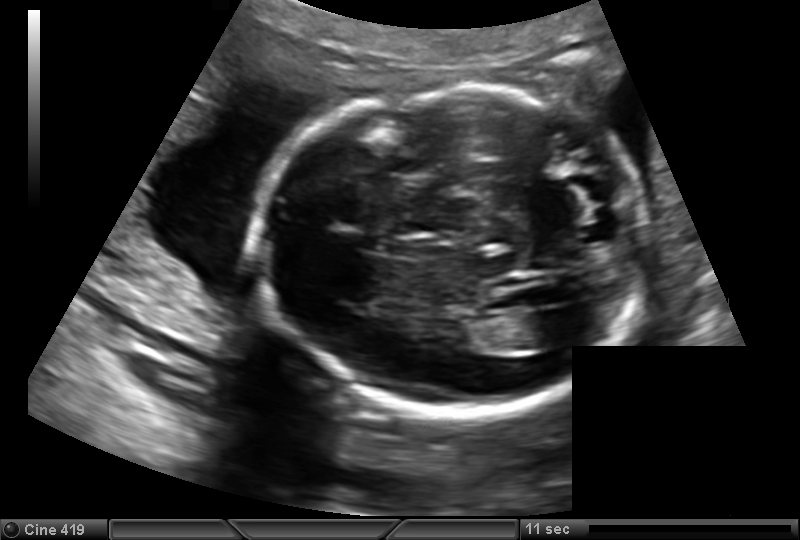
Estimate the fetal head circumference from this 2D ultrasound. Image width: 120.7 mm.

Head circumference: 176.9 mm.